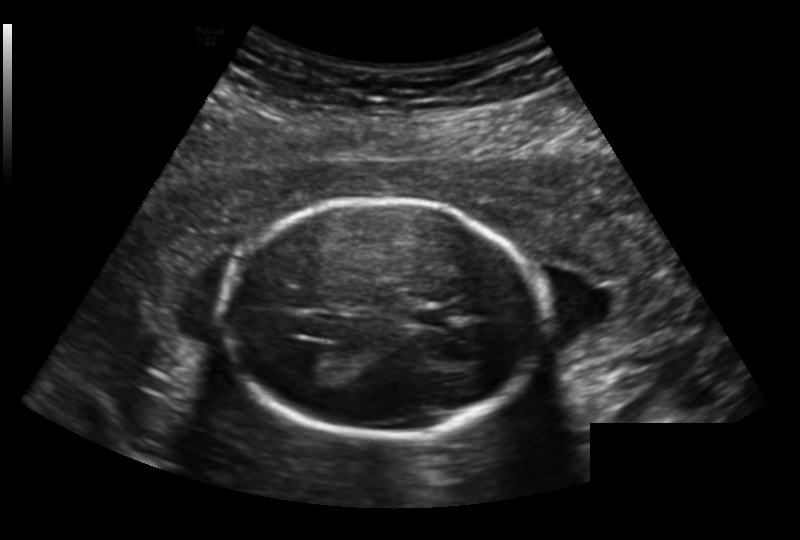
Measure the fetal head circumference shown in this ultrasound image. Image width: 152.4 mm.

Head circumference: 176.7 mm.